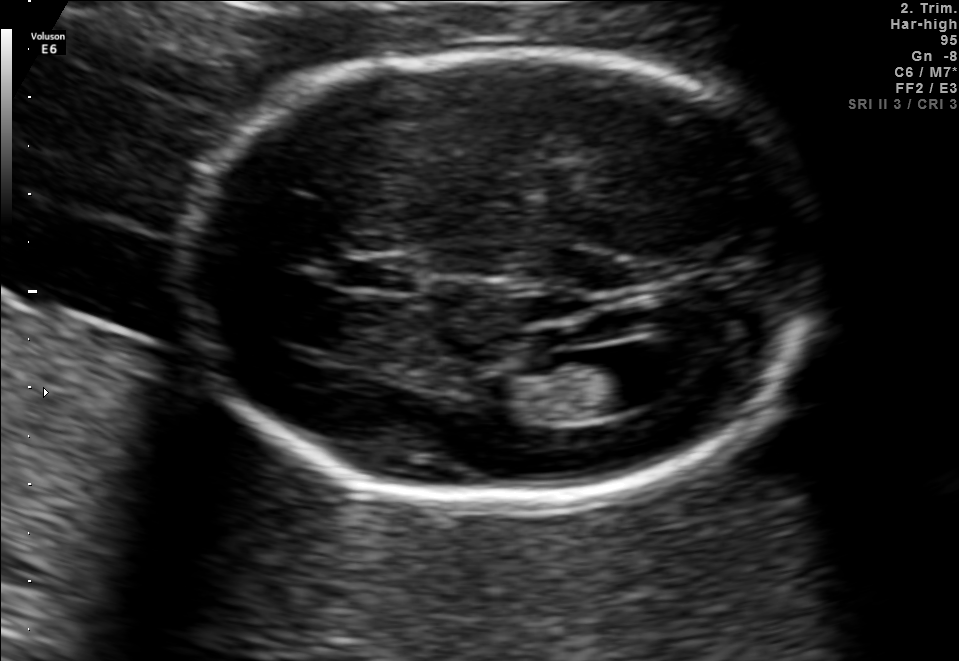
This is a 2D ultrasound frame. Does it show fetal abdomen, fetal brain, fetal femur, fetal thorax, maternal cervix, or other? If it's fetal brain and one of the three standard brain planes (trans-thalamic, trans-cerebellum, trans-ventricular), name which.

Fetal brain (trans-ventricular plane)